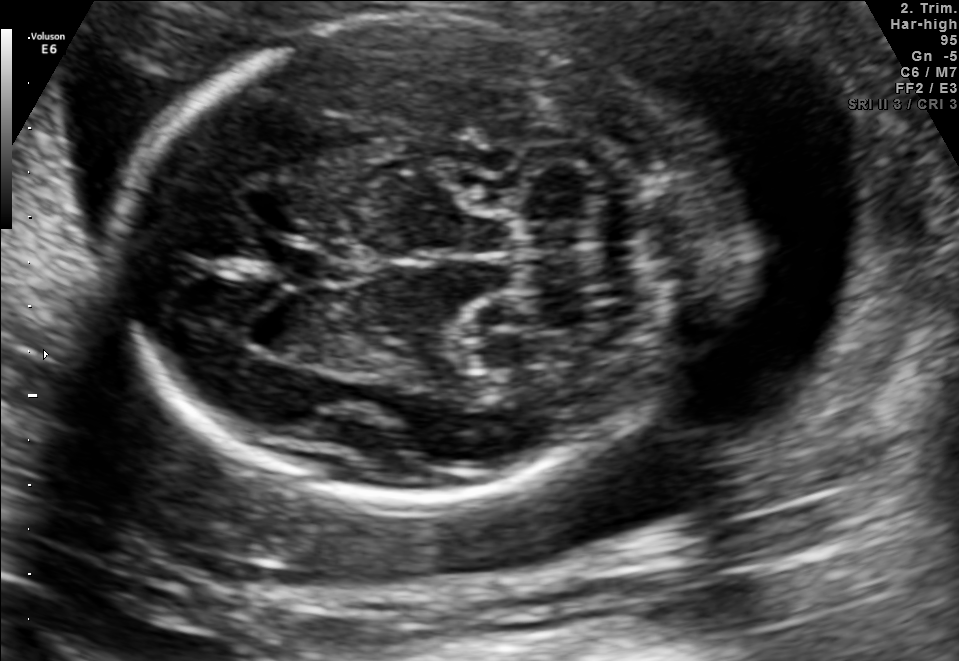
Fetal brain, trans-cerebellum plane. Where is the fetal head?

Head bounding box: [124,14,719,501]